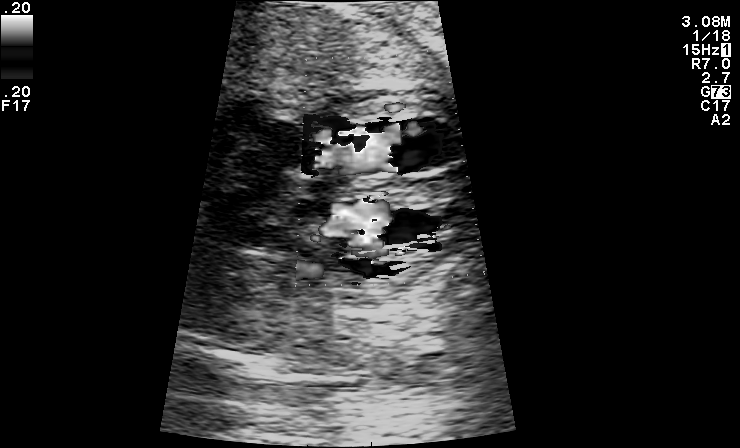
This is a 2D ultrasound frame. Does it show fetal abdomen, fetal brain, fetal femur, fetal thorax, maternal cervix, or other? If it's fetal brain and one of the three standard brain planes (trans-thalamic, trans-cerebellum, trans-ventricular), name which.

Other